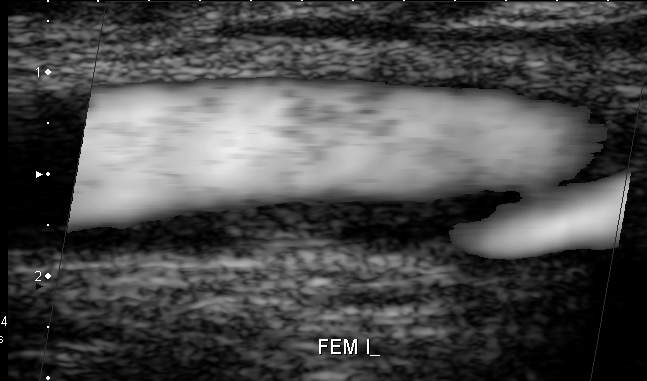
This is a 2D ultrasound frame. Does it show fetal abdomen, fetal brain, fetal femur, fetal thorax, maternal cervix, or other? If it's fetal brain and one of the three standard brain planes (trans-thalamic, trans-cerebellum, trans-ventricular), name which.

Other